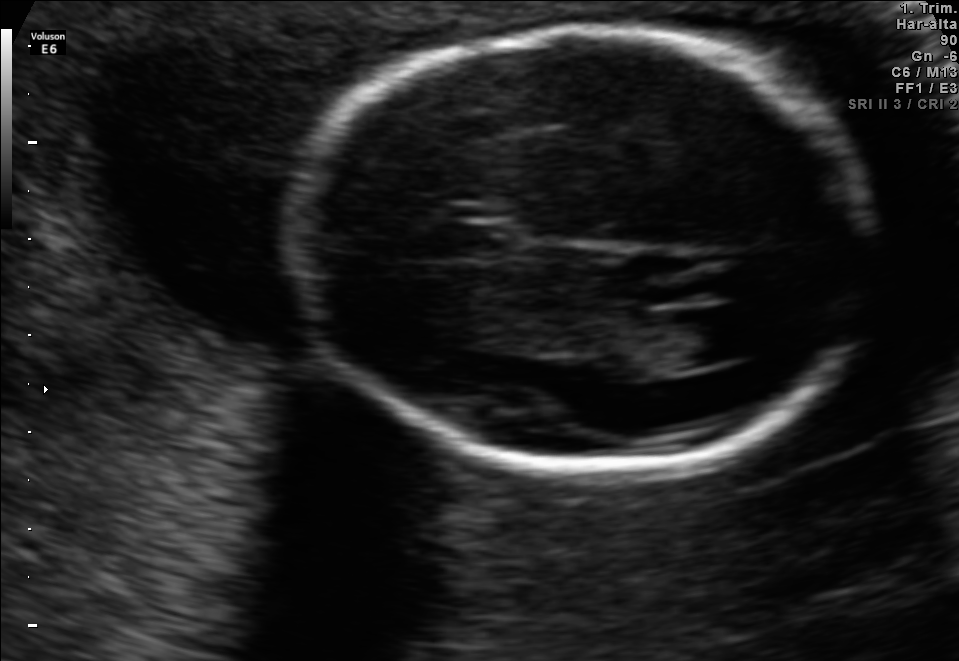
In this fetal brain, trans-ventricular plane, give the bounding box of the cavum septum pellucidum.

[422,224,518,259]